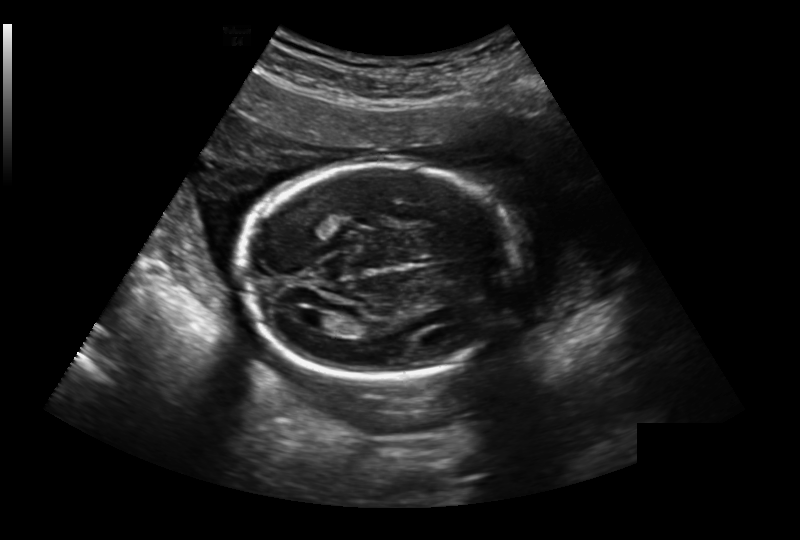
Fetal head ultrasound. Image width: 188.5 mm. Where is the fetal head?

Head bounding box: [240,163,520,378]